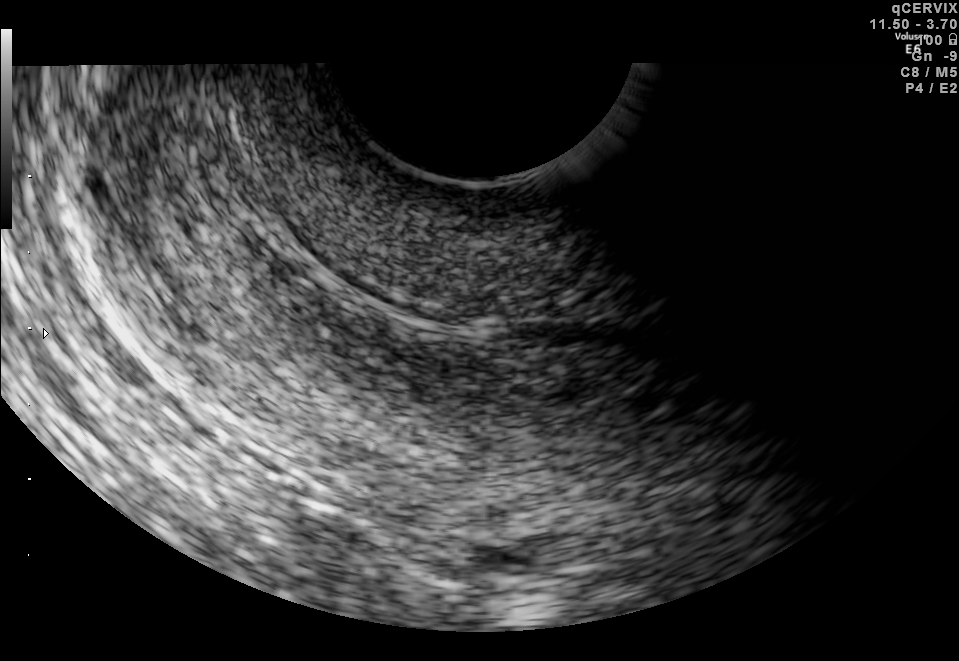
Classify this ultrasound image as one of these — fetal abdomen, fetal brain, fetal femur, fetal thorax, maternal cervix, or other. If it's fetal brain and one of the three standard brain planes (trans-thalamic, trans-cerebellum, trans-ventricular), name which.

Maternal cervix